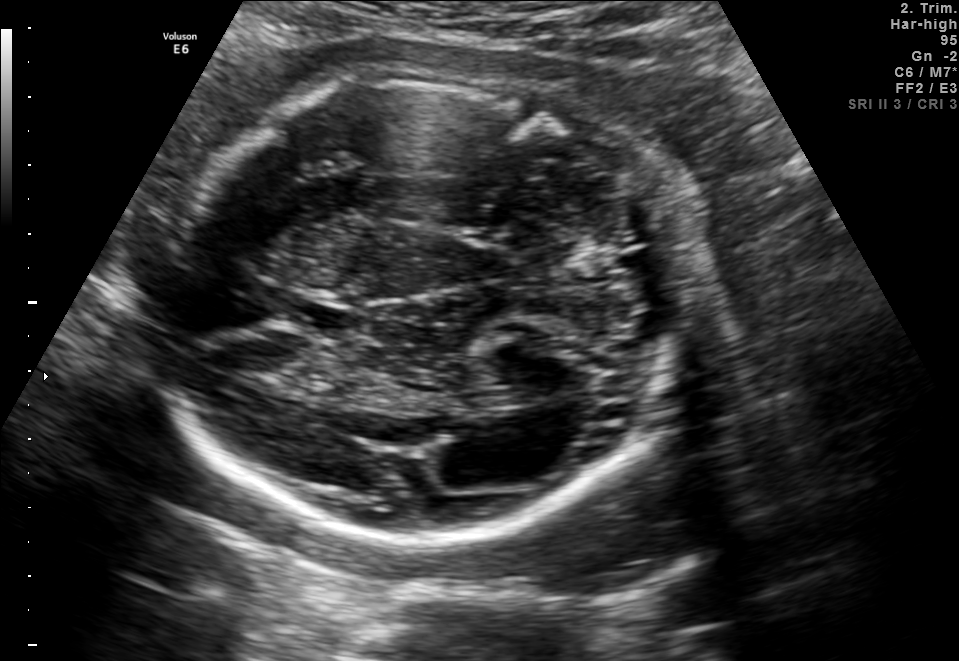
Fetal brain, trans-thalamic plane. Locate the lateral ventricle.

Lateral ventricle: [459,387,529,408]